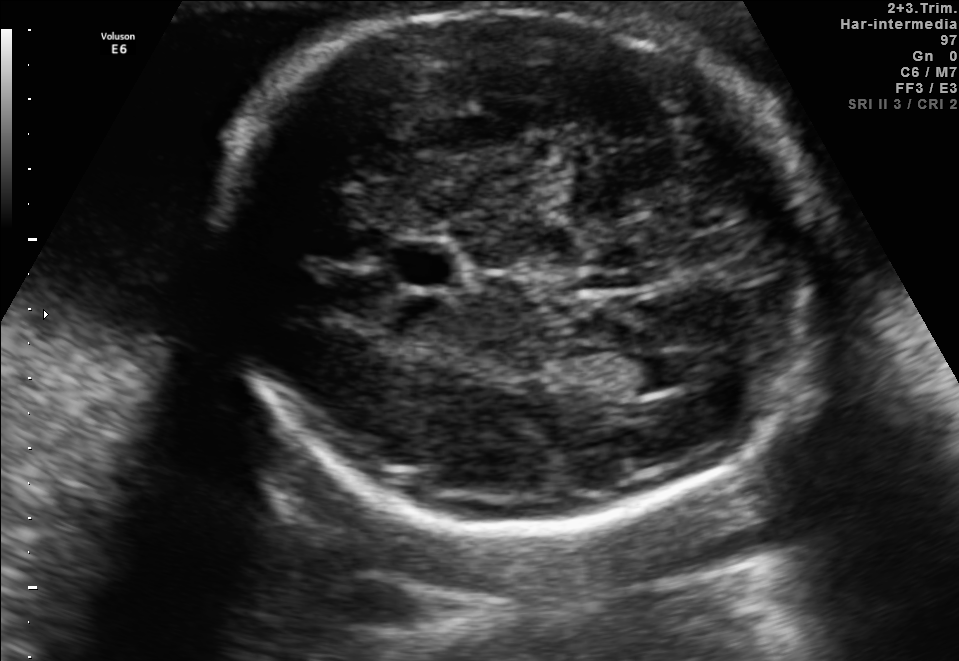
In this fetal brain, trans-ventricular plane, give bounding boxes for the head outline, cavum septum pellucidum (CSP), and lateral ventricle (LV), where visible.

Head: [184,2,853,539]
CSP: [381,242,467,288]
Lateral ventricle: [623,343,701,397]